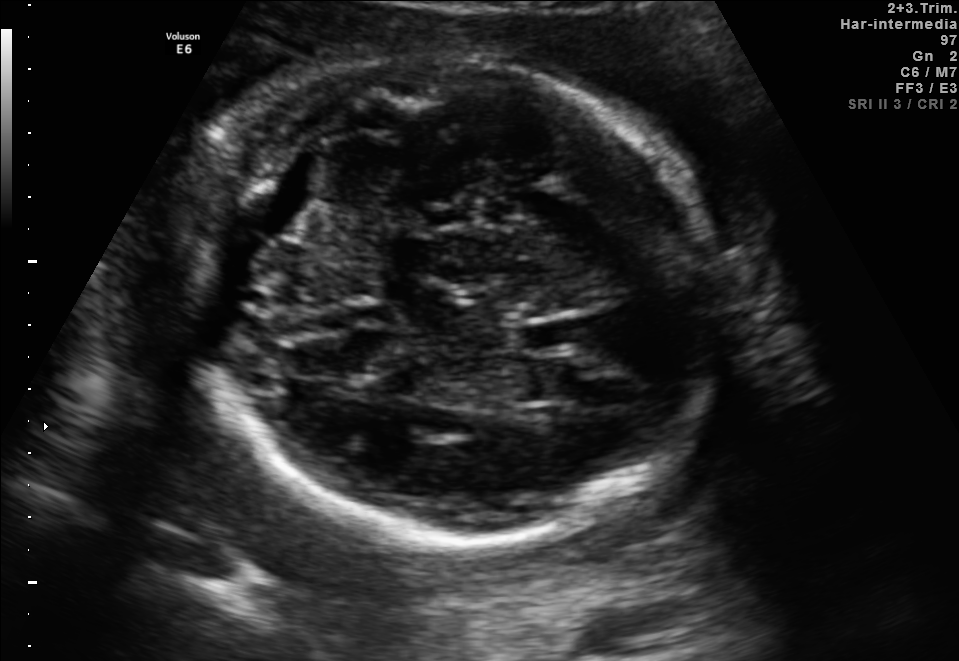
In this fetal brain, trans-thalamic plane, give bounding boxes for the head outline, cavum septum pellucidum (CSP), and lateral ventricle (LV), where visible.

Head: [162,56,727,537]
CSP: [513,314,586,353]